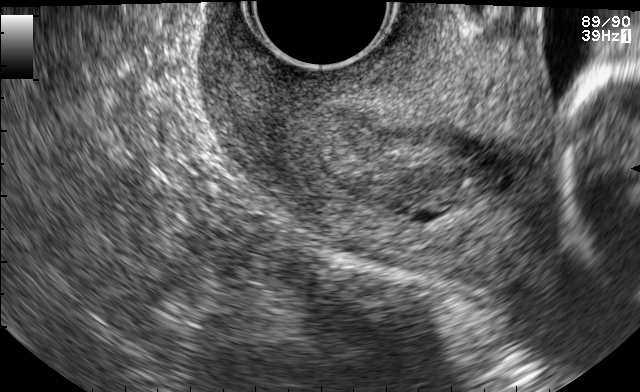
Classify this ultrasound image as one of these — fetal abdomen, fetal brain, fetal femur, fetal thorax, maternal cervix, or other. If it's fetal brain and one of the three standard brain planes (trans-thalamic, trans-cerebellum, trans-ventricular), name which.

Maternal cervix